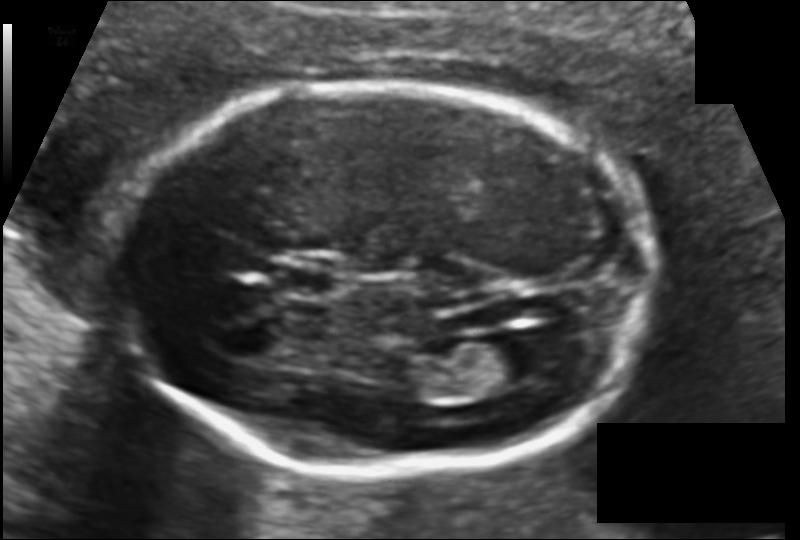
In this fetal head ultrasound, give the bounding box of the lateral ventricle. Image width: 90.6 mm.

[476,330,562,389]